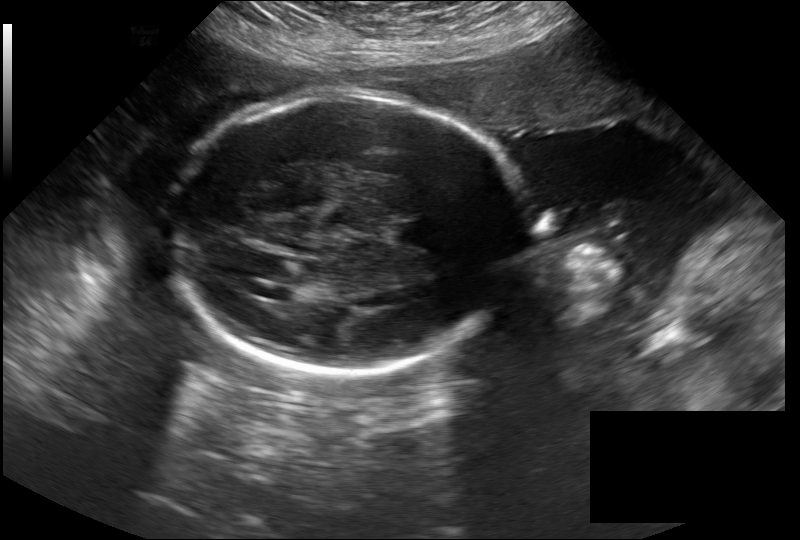
From this fetal ultrasound, estimate the head circumference (image width 223.0 mm).

Head circumference: 288.0 mm.